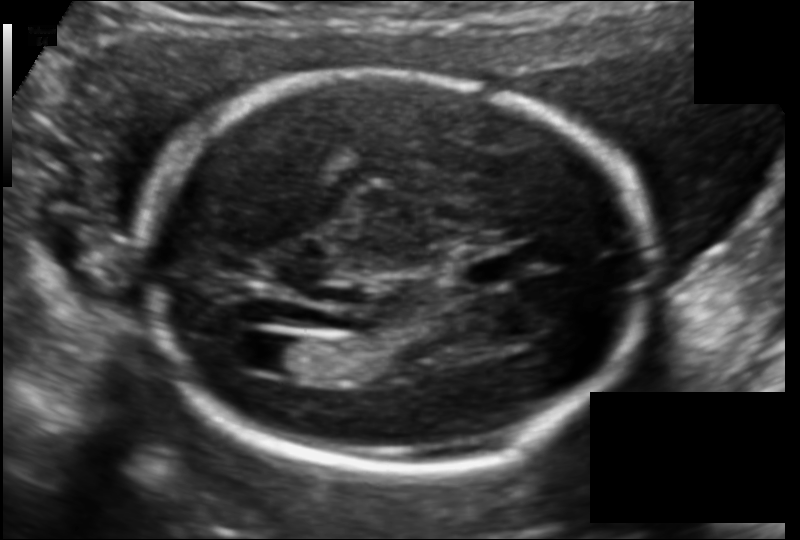
Fetal head ultrasound. Image width: 97.5 mm. Give [x1,y1,x2,y2] bounding boxes for each visible structure among: fetal head, CSP, LV.

Head: [143,73,652,472]
CSP: [458,247,521,296]
Lateral ventricle: [254,334,315,376]